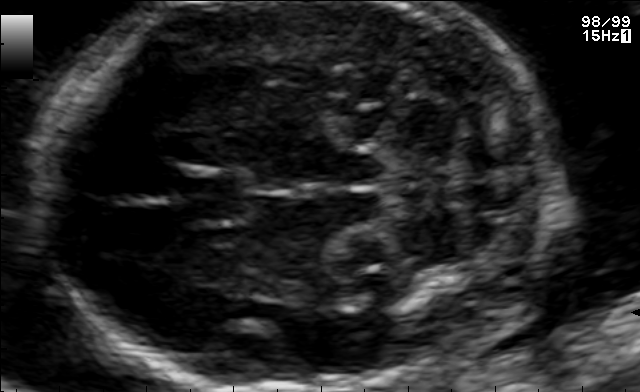
Fetal brain, trans-cerebellum plane. Locate the cavum septum pellucidum.

CSP: [178,171,248,224]